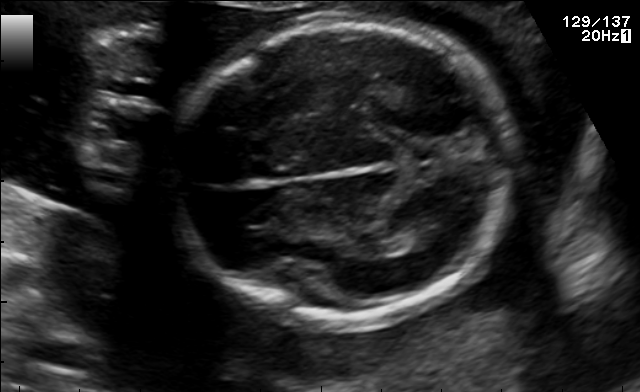
In this fetal brain, trans-thalamic plane, give the bounding box of the fetal head.

[171,25,515,323]